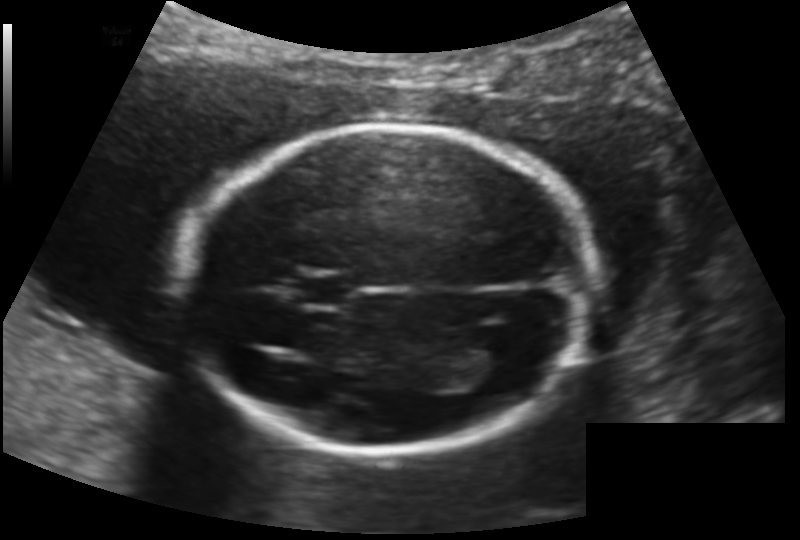
In this fetal head ultrasound, give the bounding box of the lateral ventricle. Image width: 116.3 mm.

[456,348,518,388]